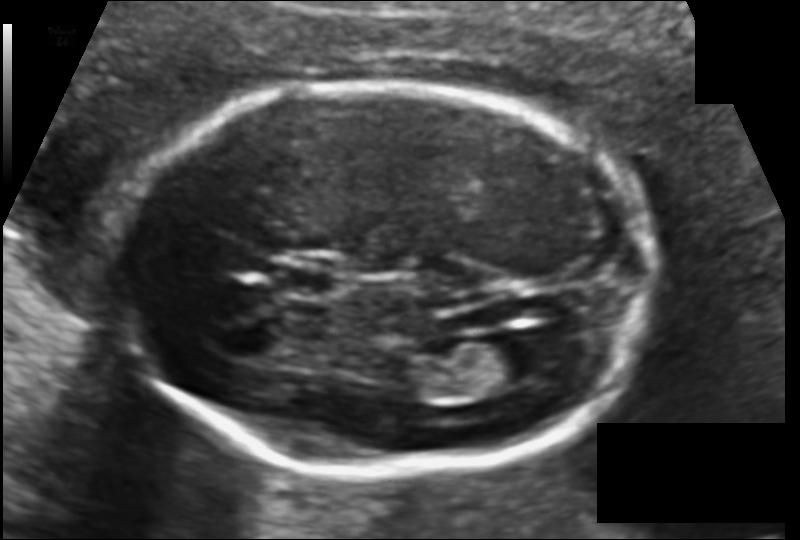
Estimate the fetal head circumference from this 2D ultrasound.

Head circumference: 171.6 mm (image width 90.6 mm).